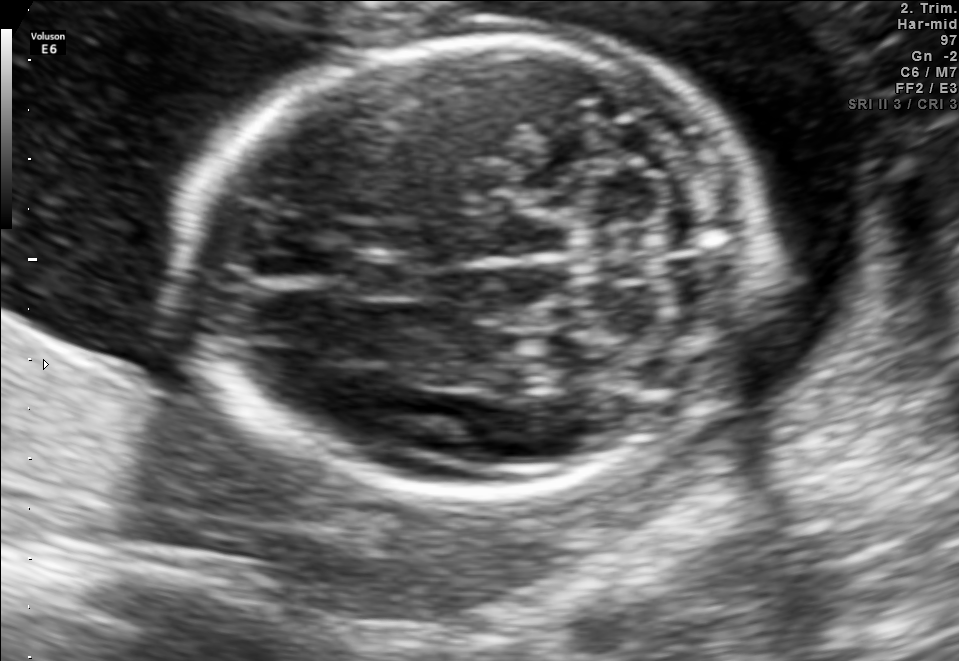
Fetal brain, trans-cerebellum plane. Where is the cavum septum pellucidum?

CSP bounding box: [346,253,420,300]